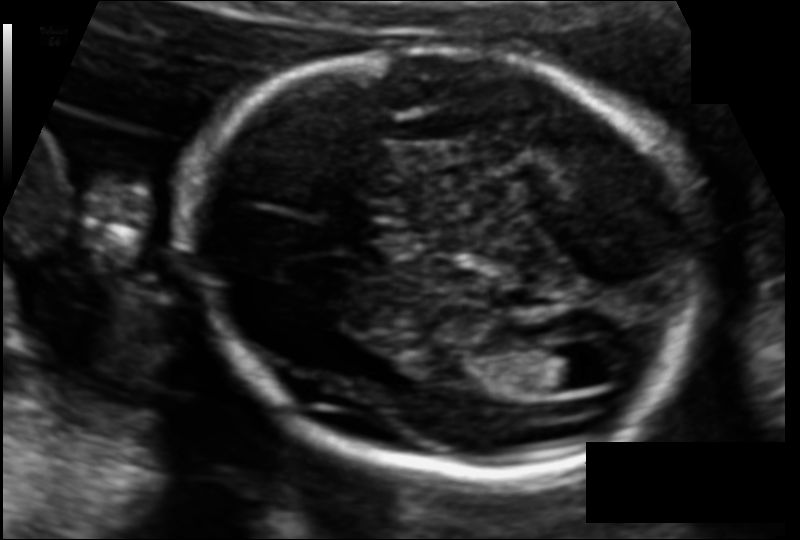
Estimate the fetal head circumference from this 2D ultrasound. Image width: 87.7 mm.

Head circumference: 168.0 mm.